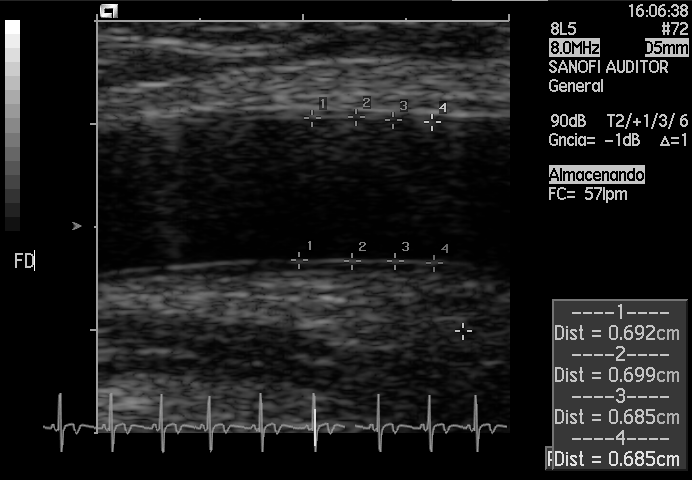
Which standard ultrasound plane is shown: fetal abdomen, fetal brain, fetal femur, fetal thorax, maternal cervix, or other? If it's fetal brain and one of the three standard brain planes (trans-thalamic, trans-cerebellum, trans-ventricular), name which.

Other